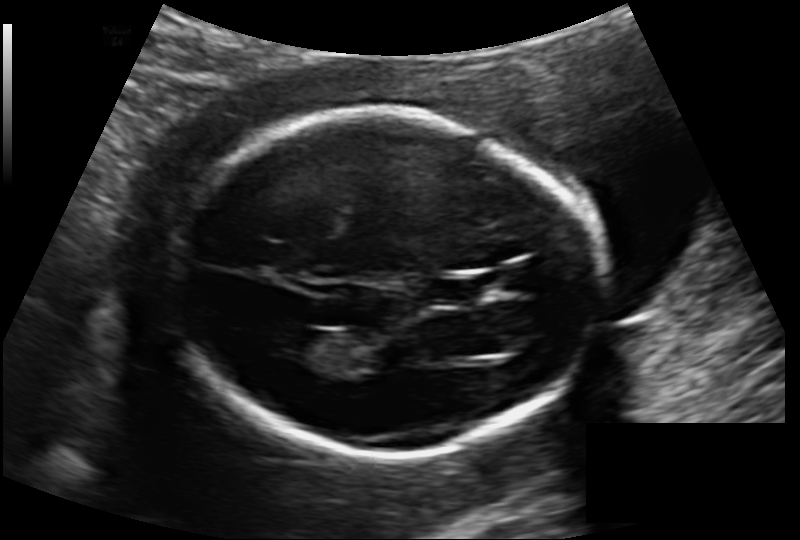
Fetal head ultrasound. Image width: 106.3 mm. Locate the fetal head and, if visible, the cavum septum pellucidum (CSP) and lateral ventricle (LV). Give bounding boxes as [x1,y1,x2,y2].

Head: [174,110,601,457]
CSP: [433,276,480,305]
Lateral ventricle: [265,322,331,366]